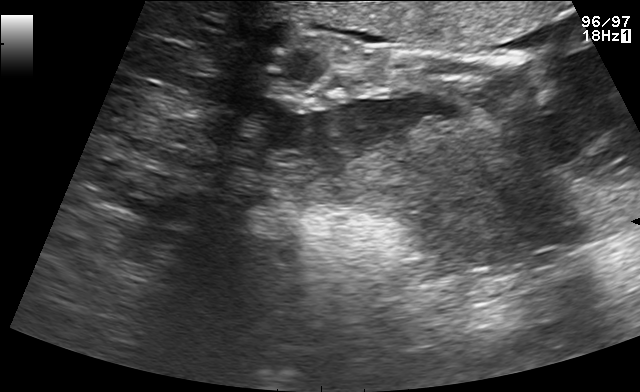
Identify the standard plane in this ultrasound image: fetal abdomen, fetal brain, fetal femur, fetal thorax, maternal cervix, or other. If it's fetal brain and one of the three standard brain planes (trans-thalamic, trans-cerebellum, trans-ventricular), name which.

Other